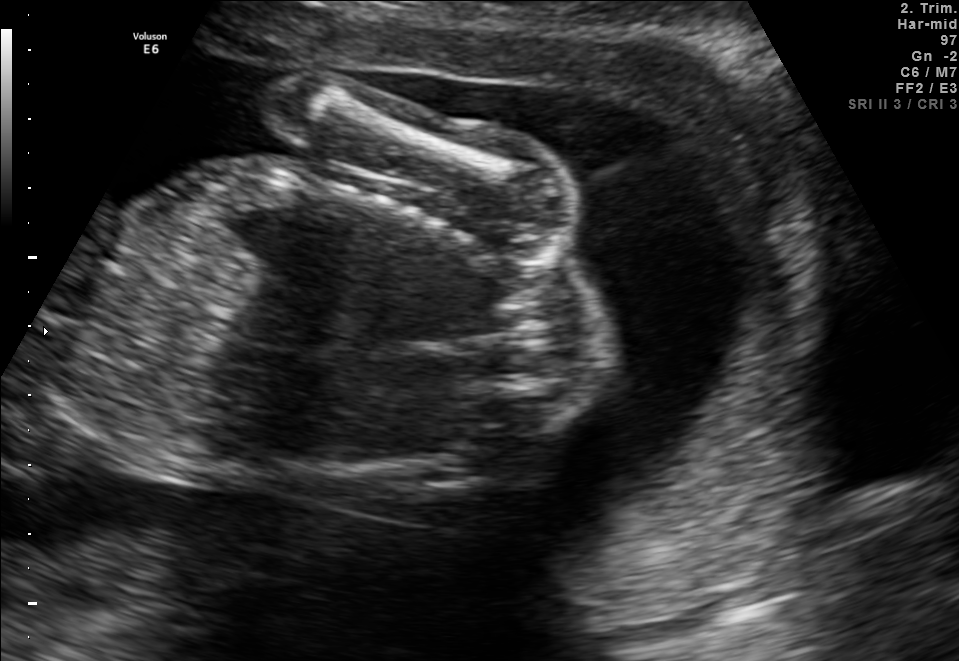
Identify the standard plane in this ultrasound image: fetal abdomen, fetal brain, fetal femur, fetal thorax, maternal cervix, or other. If it's fetal brain and one of the three standard brain planes (trans-thalamic, trans-cerebellum, trans-ventricular), name which.

Other